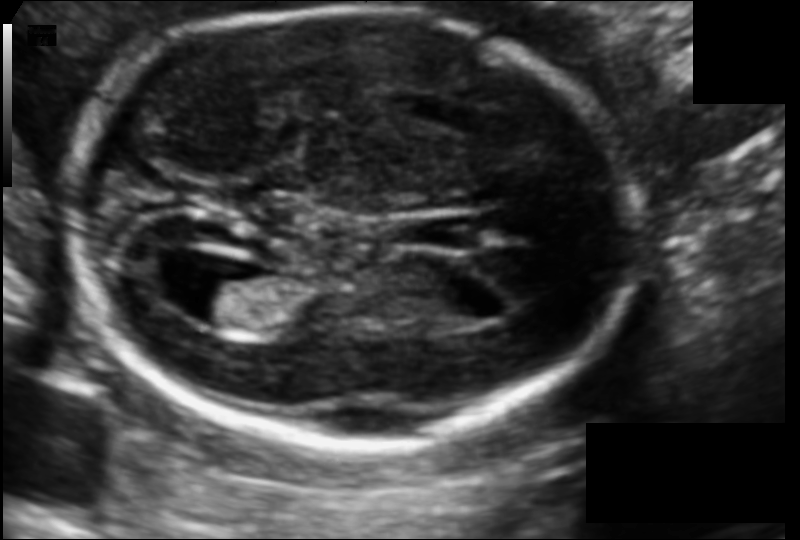
Fetal head ultrasound. Image width: 83.9 mm. Where is the cavum septum pellucidum?

CSP bounding box: [421,216,479,250]